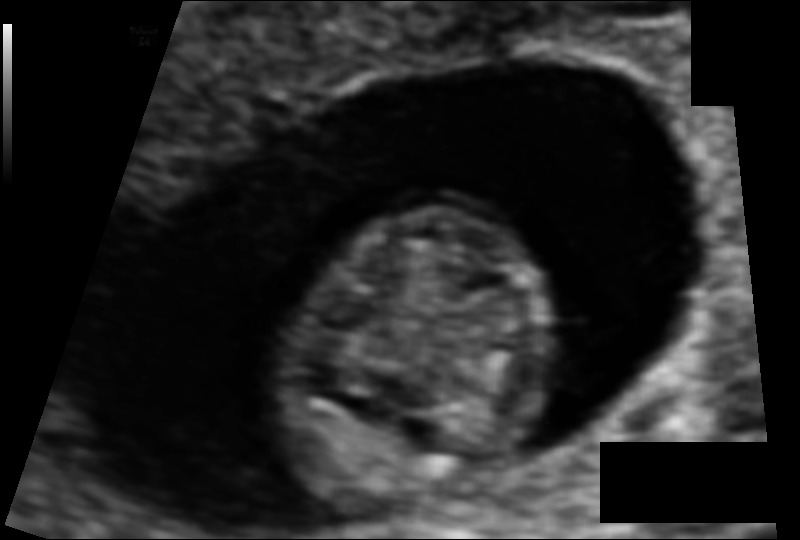
Fetal head ultrasound. Image width: 58.4 mm. Locate the fetal head and, if visible, the cavum septum pellucidum (CSP) and lateral ventricle (LV). Give bounding boxes as [x1,y1,x2,y2].

Head: [279,209,545,512]